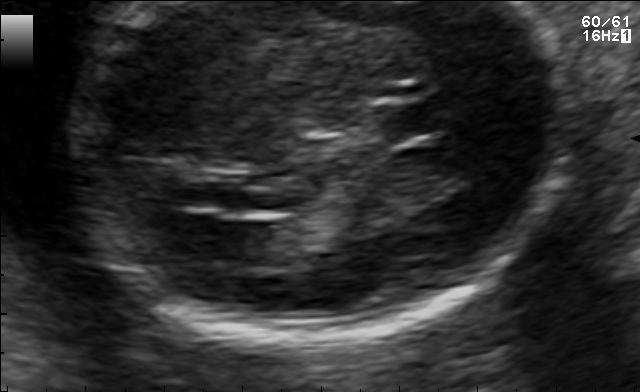
Classify this ultrasound image as one of these — fetal abdomen, fetal brain, fetal femur, fetal thorax, maternal cervix, or other. If it's fetal brain and one of the three standard brain planes (trans-thalamic, trans-cerebellum, trans-ventricular), name which.

Fetal brain (trans-ventricular plane)